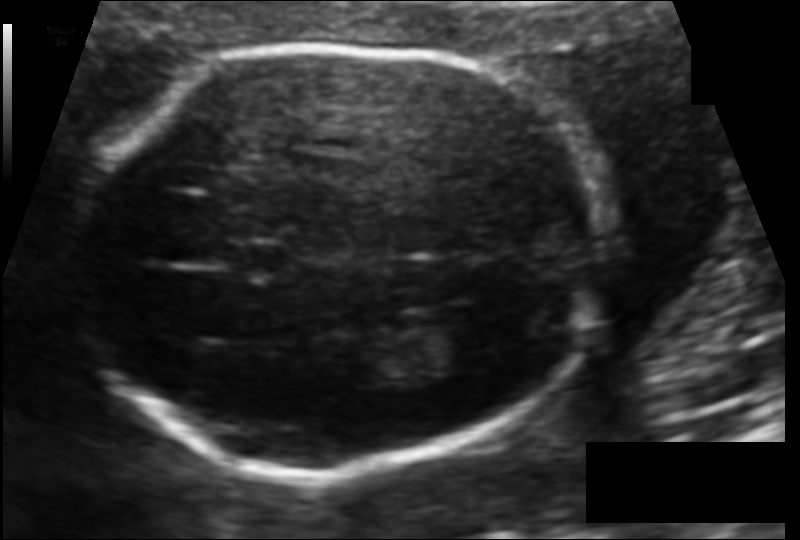
Estimate the fetal head circumference from this 2D ultrasound.

Head circumference: 168.5 mm (image width 86.3 mm).